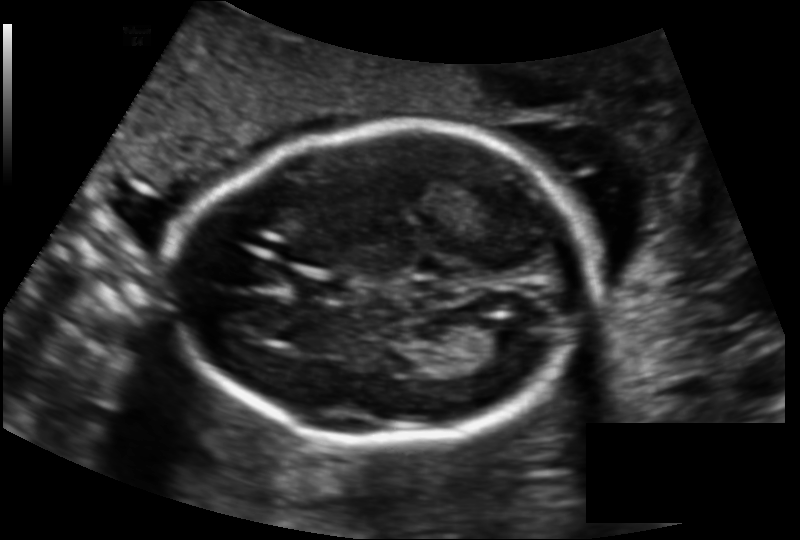
Fetal head ultrasound. Image width: 109.7 mm. Where is the lateral ventricle?

Lateral ventricle bounding box: [469,315,532,364]